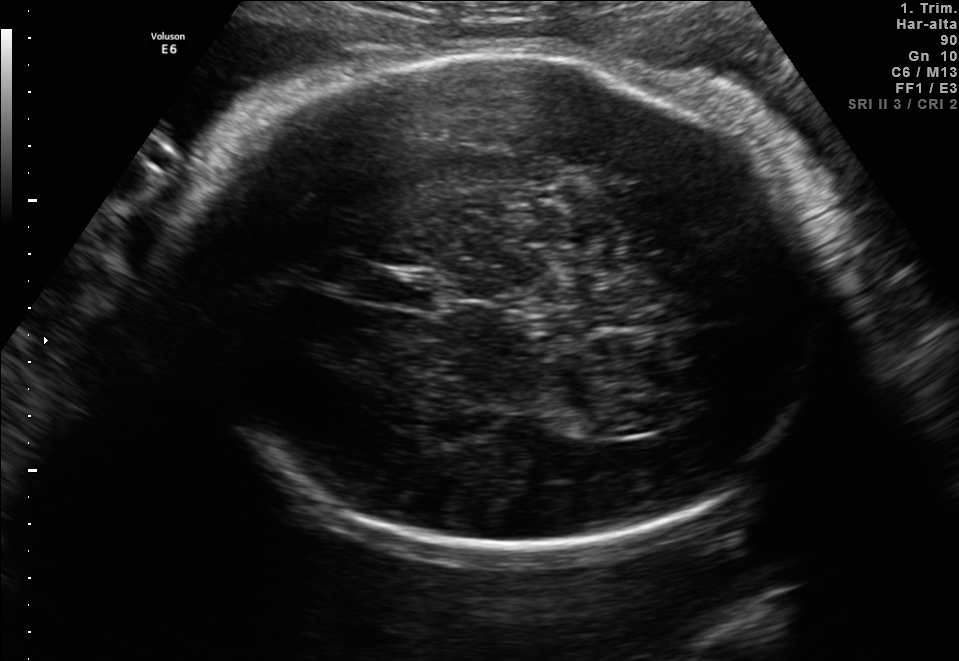
Fetal brain, trans-thalamic plane. Locate the fetal head.

Head: [189,46,816,545]